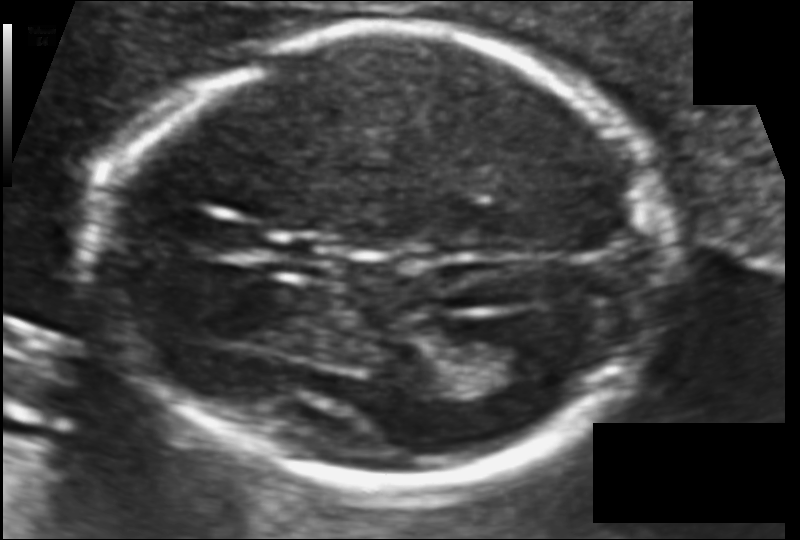
What is the fetal head circumference? Image width is 78.9 mm.

167.4 mm